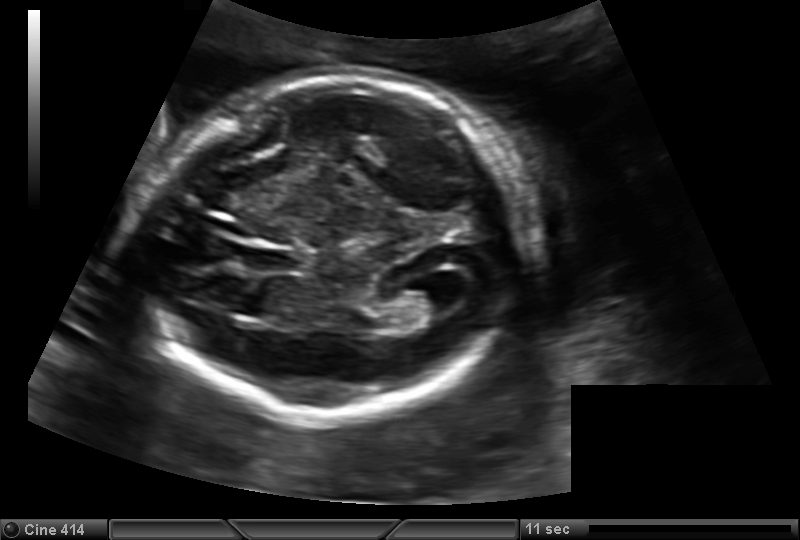
Estimate the fetal head circumference from this 2D ultrasound. Image width: 120.0 mm.

Head circumference: 183.5 mm.